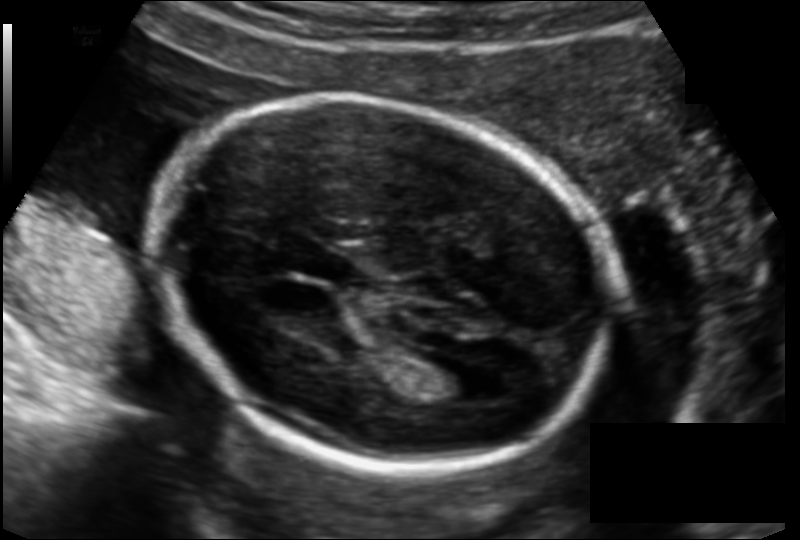
Fetal head ultrasound. Image width: 107.7 mm. Give [x1,y1,x2,y2] bounding boxes for each visible structure among: fetal head, CSP, LV.

Head: [153,100,611,468]
Lateral ventricle: [418,359,487,406]